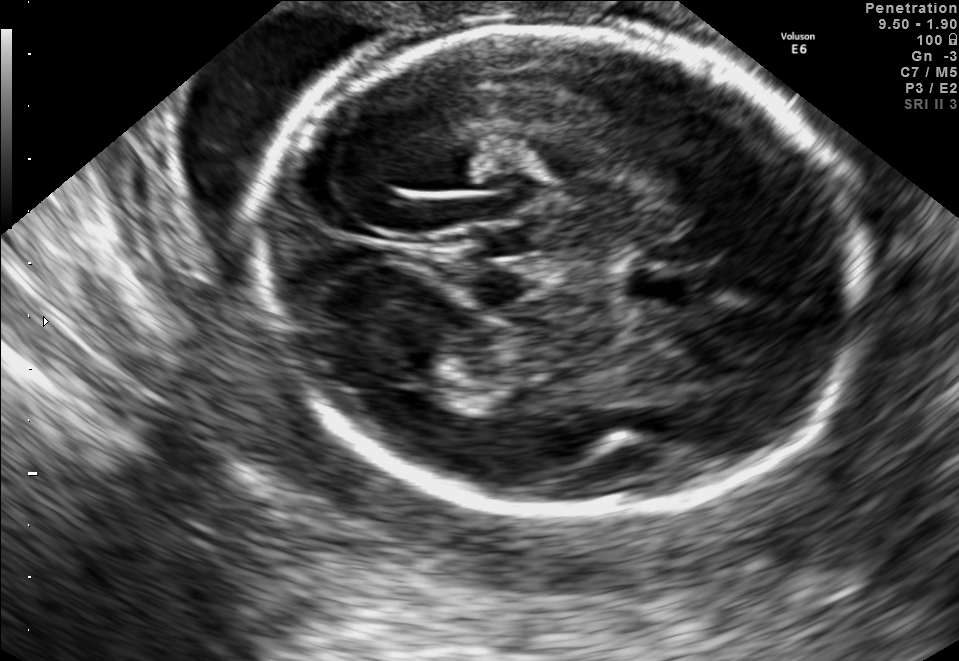
Fetal brain, trans-thalamic plane. Give [x1,y1,x2,y2] bounding boxes for each visible structure among: fetal head, CSP, LV.

Head: [258,23,861,512]
CSP: [627,267,691,306]
Lateral ventricle: [386,359,470,413]